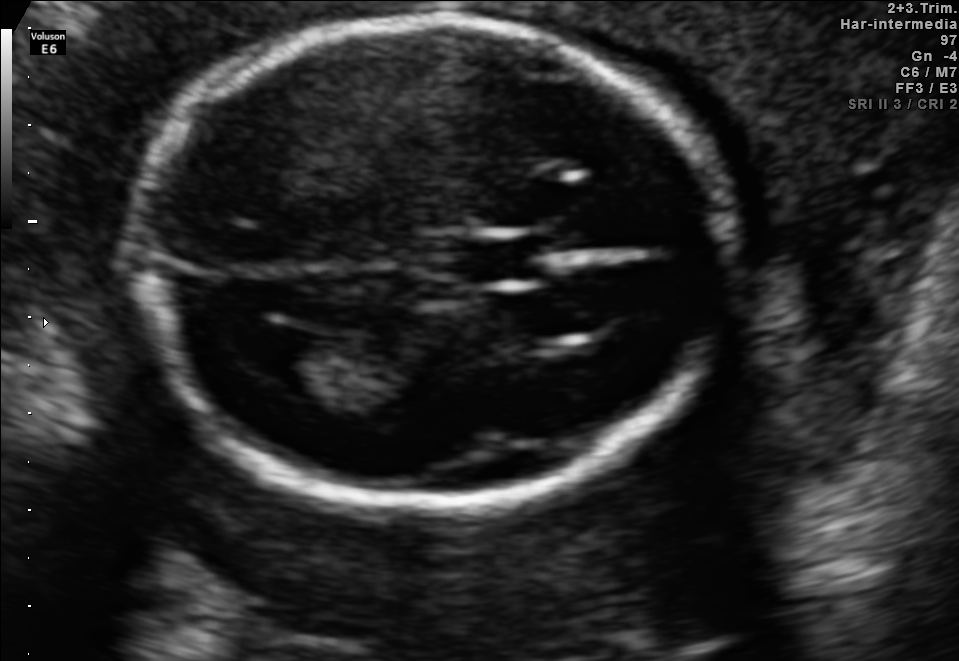
In this fetal brain, trans-ventricular plane, give the bounding box of the lateral ventricle.

[225,312,330,390]